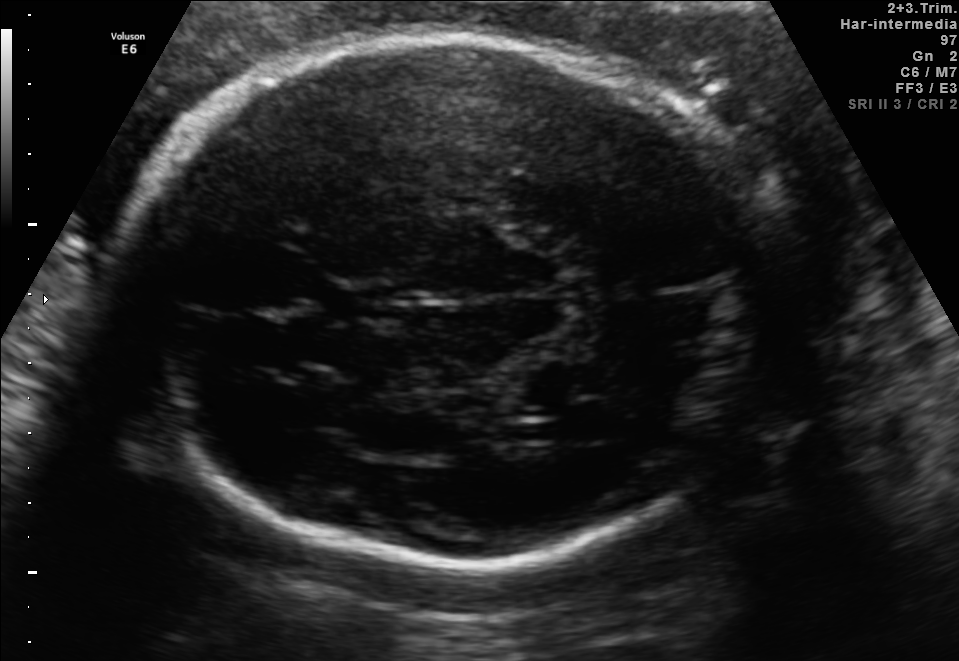
Fetal brain, trans-thalamic plane. Where is the lateral ventricle?

Lateral ventricle bounding box: [529,414,585,445]